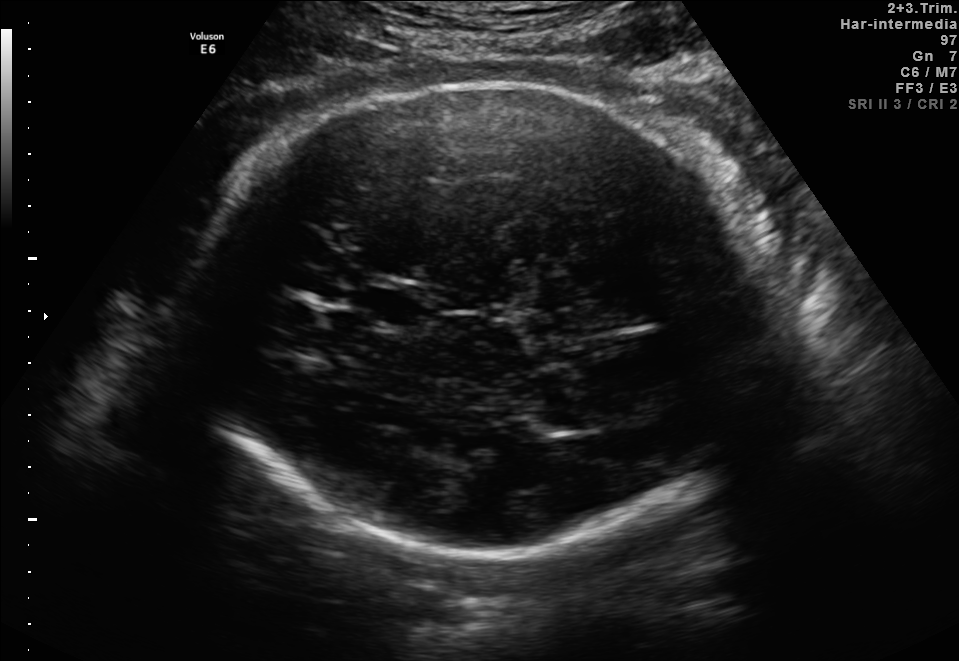
Fetal brain, trans-thalamic plane. Give [x1,y1,x2,y2] bounding boxes for each visible structure among: fetal head, CSP, LV.

Head: [186,85,785,562]
CSP: [364,286,416,325]
Lateral ventricle: [532,403,607,435]